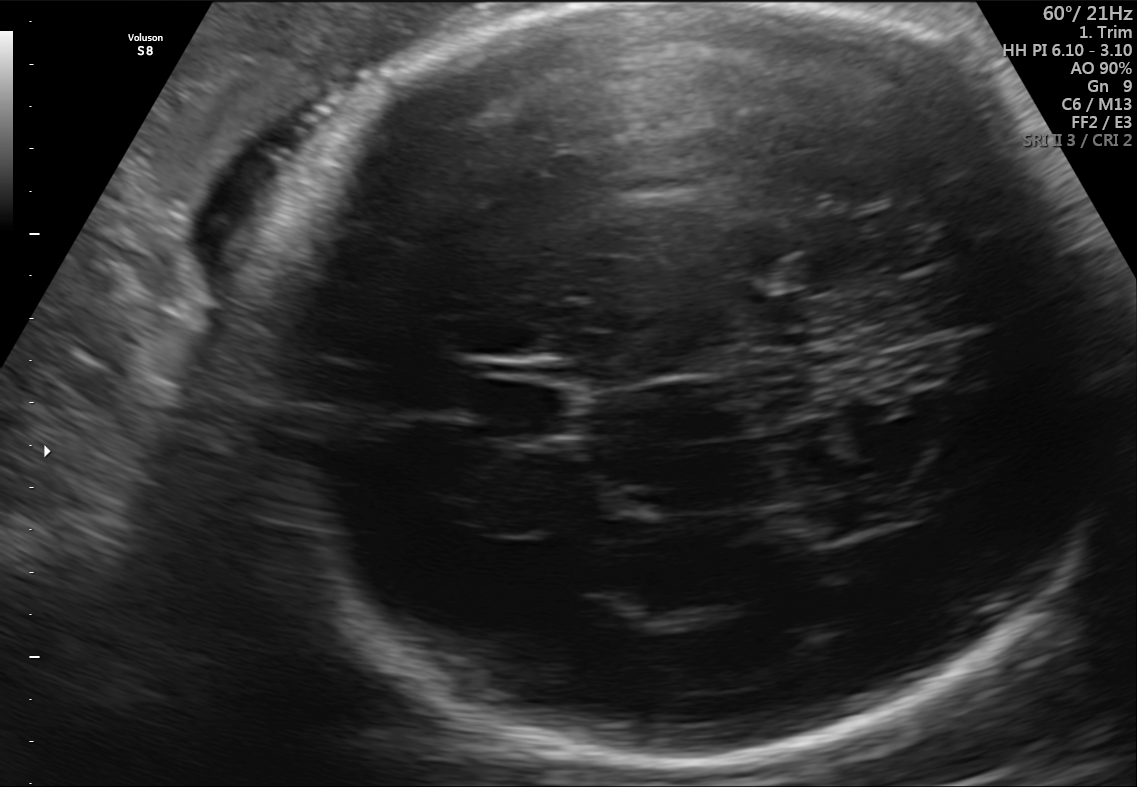
Fetal brain, trans-thalamic plane. Locate the lateral ventricle.

Lateral ventricle: [798,489,889,547]